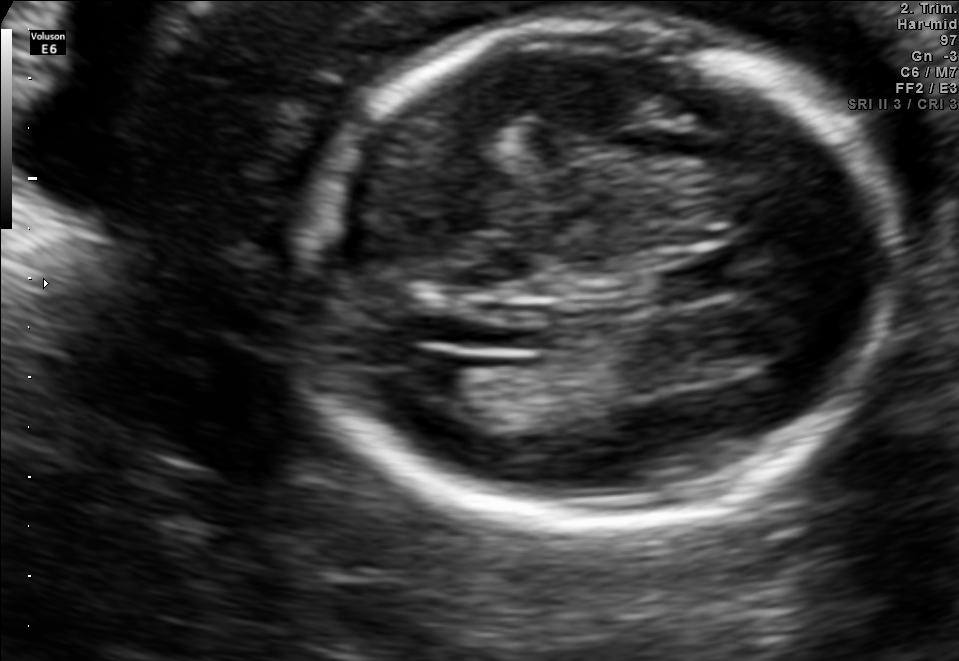
Which standard ultrasound plane is shown: fetal abdomen, fetal brain, fetal femur, fetal thorax, maternal cervix, or other? If it's fetal brain and one of the three standard brain planes (trans-thalamic, trans-cerebellum, trans-ventricular), name which.

Fetal brain (trans-ventricular plane)